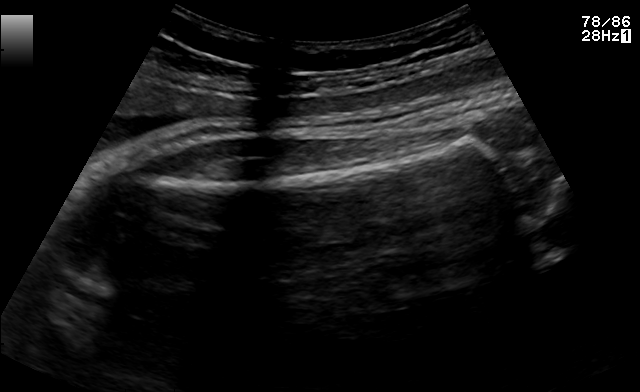
Identify the standard plane in this ultrasound image: fetal abdomen, fetal brain, fetal femur, fetal thorax, maternal cervix, or other. If it's fetal brain and one of the three standard brain planes (trans-thalamic, trans-cerebellum, trans-ventricular), name which.

Fetal femur